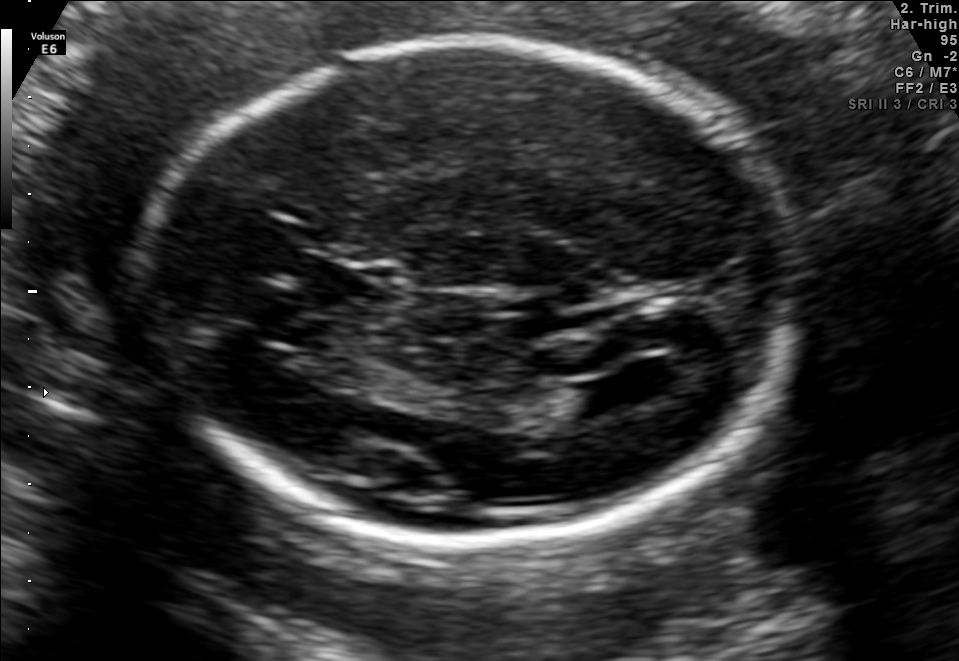
In this fetal brain, trans-ventricular plane, give the bounding box of the lateral ventricle.

[566,373,634,421]